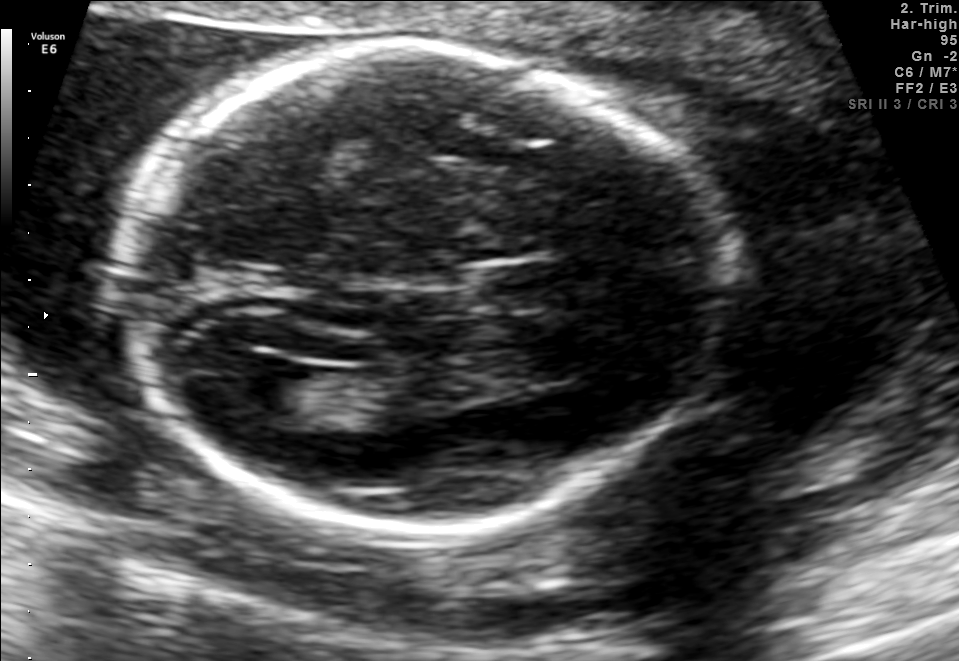
Fetal brain, trans-ventricular plane. Where is the fetal head?

Head bounding box: [106,33,747,548]